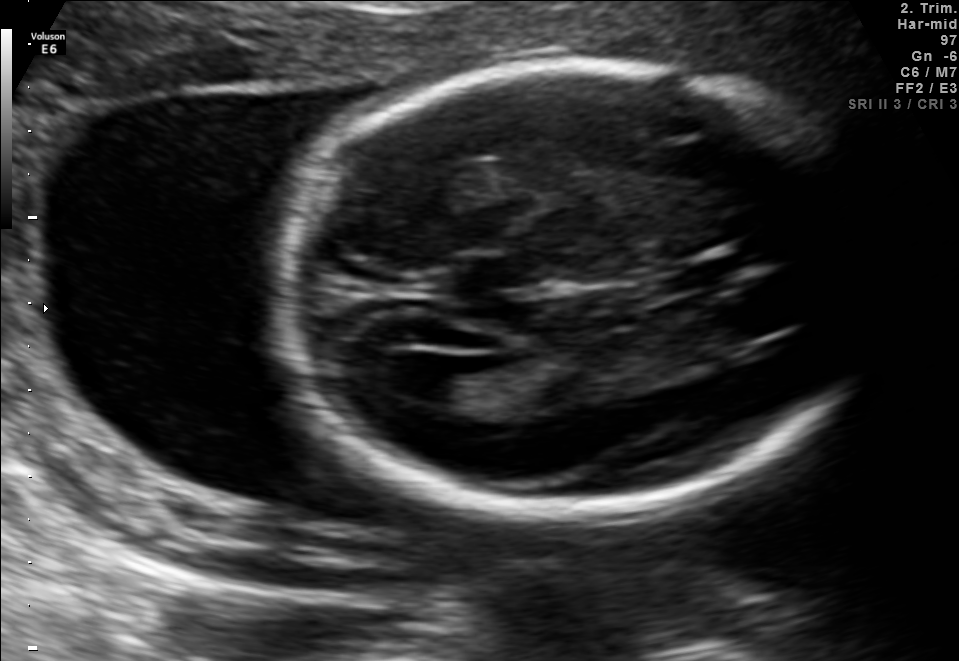
Fetal brain, trans-ventricular plane. Where is the lateral ventricle?

Lateral ventricle bounding box: [379,348,463,404]